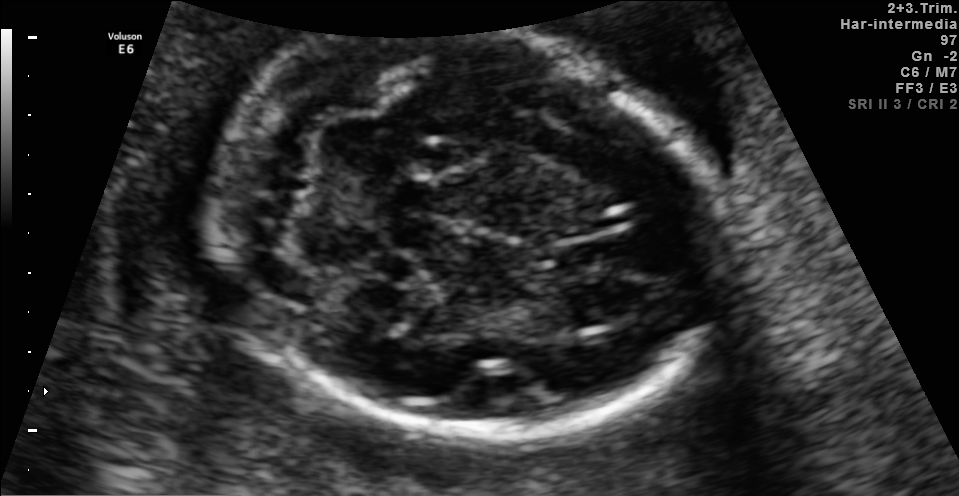
In this fetal brain, trans-cerebellum plane, give bounding boxes for the head outline, cavum septum pellucidum (CSP), and lateral ventricle (LV), where visible.

Head: [214,11,723,438]